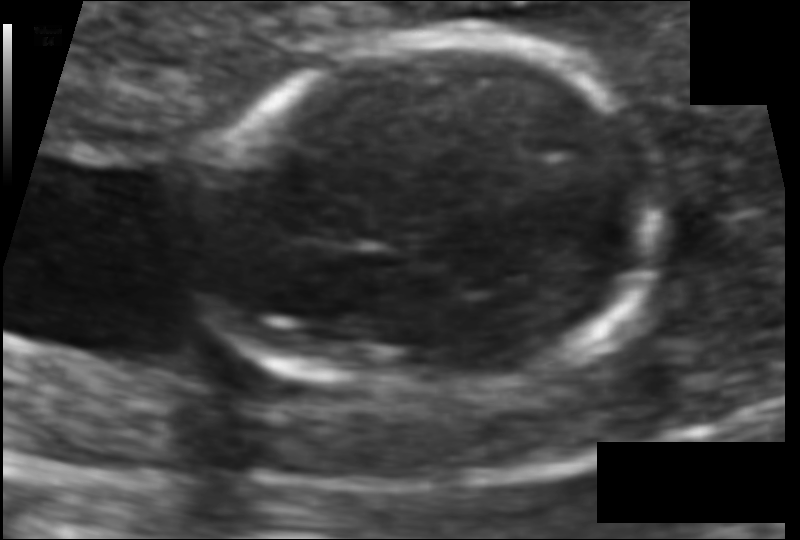
Estimate the fetal head circumference from this 2D ultrasound.

Head circumference: 104.9 mm (image width 62.9 mm).